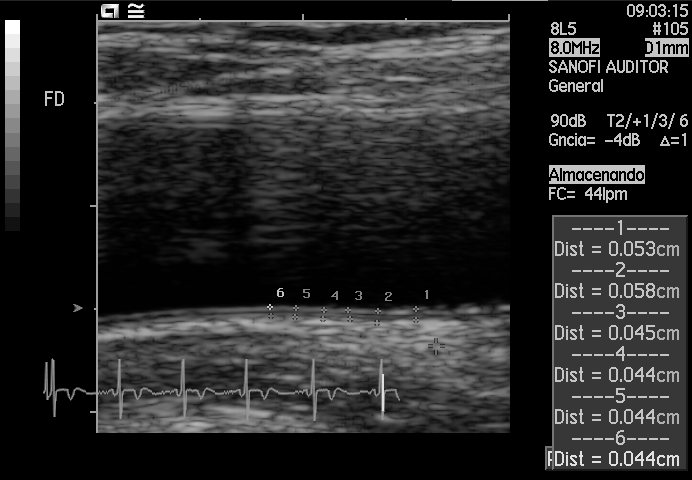
Which standard ultrasound plane is shown: fetal abdomen, fetal brain, fetal femur, fetal thorax, maternal cervix, or other? If it's fetal brain and one of the three standard brain planes (trans-thalamic, trans-cerebellum, trans-ventricular), name which.

Other